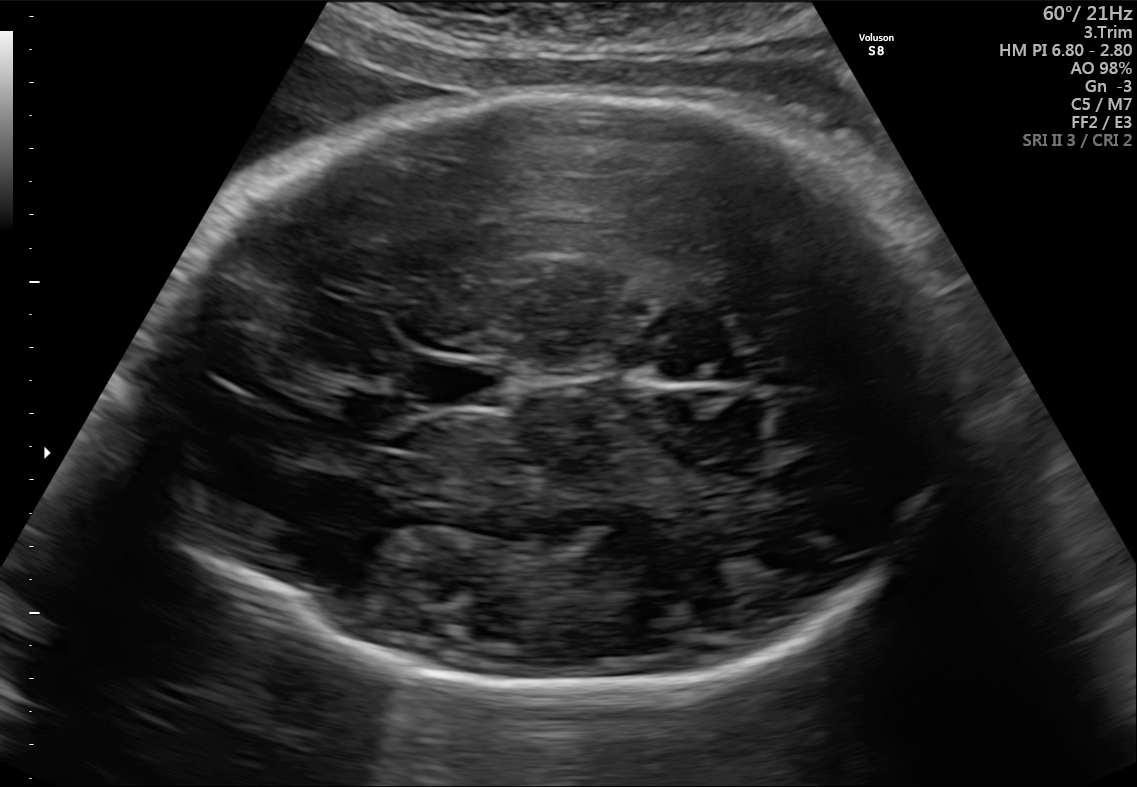
This is a 2D ultrasound frame. Does it show fetal abdomen, fetal brain, fetal femur, fetal thorax, maternal cervix, or other? If it's fetal brain and one of the three standard brain planes (trans-thalamic, trans-cerebellum, trans-ventricular), name which.

Fetal brain (trans-thalamic plane)